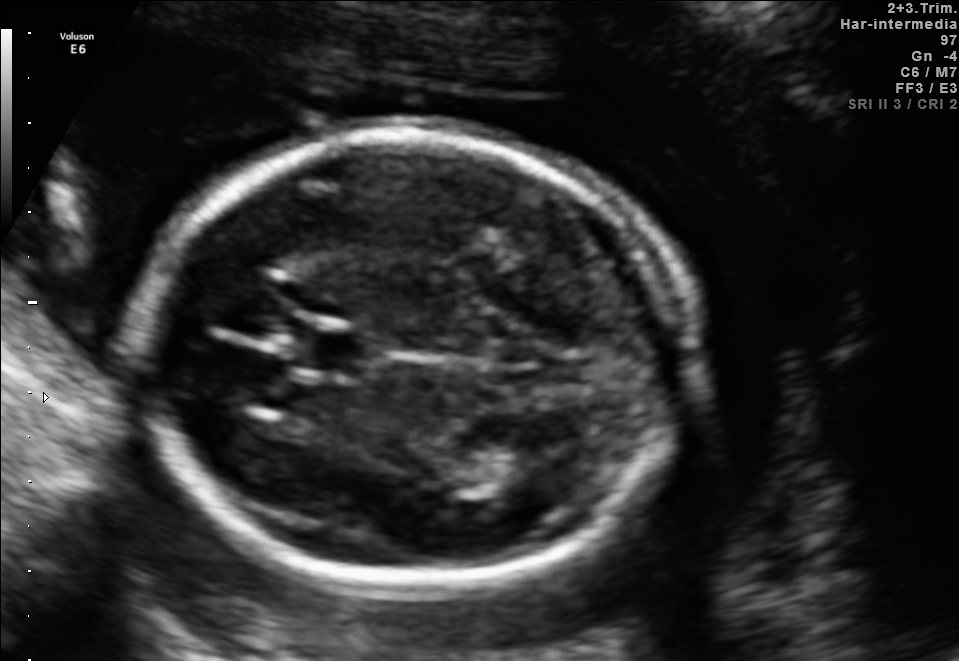
In this fetal brain, trans-thalamic plane, give the bounding box of the lateral ventricle.

[471,428,569,499]